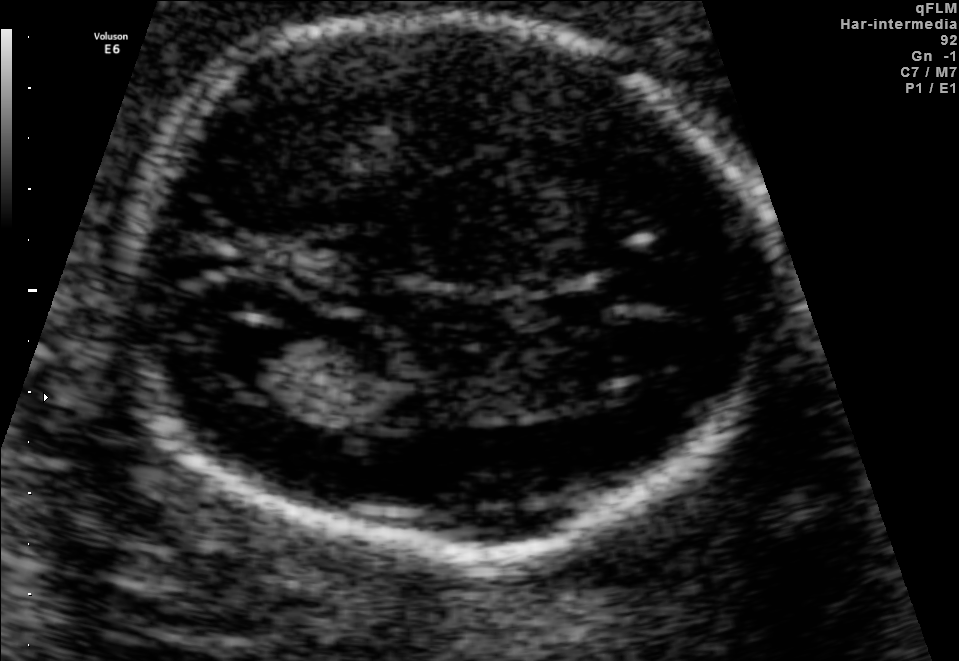
Fetal brain, trans-ventricular plane. Where is the fetal head?

Head bounding box: [100,6,783,571]